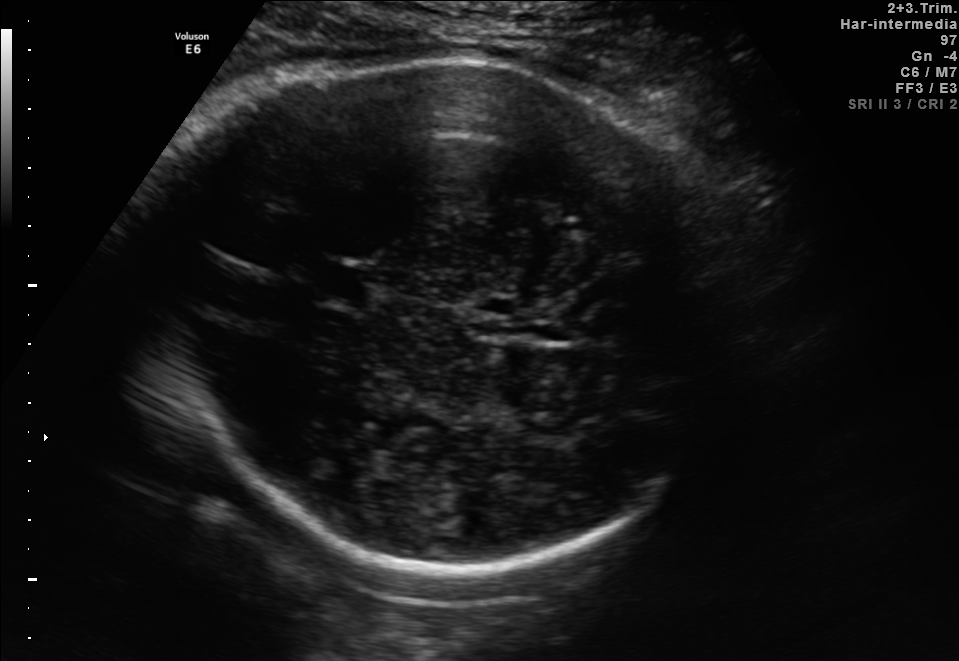
This is a 2D ultrasound frame. Does it show fetal abdomen, fetal brain, fetal femur, fetal thorax, maternal cervix, or other? If it's fetal brain and one of the three standard brain planes (trans-thalamic, trans-cerebellum, trans-ventricular), name which.

Fetal brain (trans-thalamic plane)